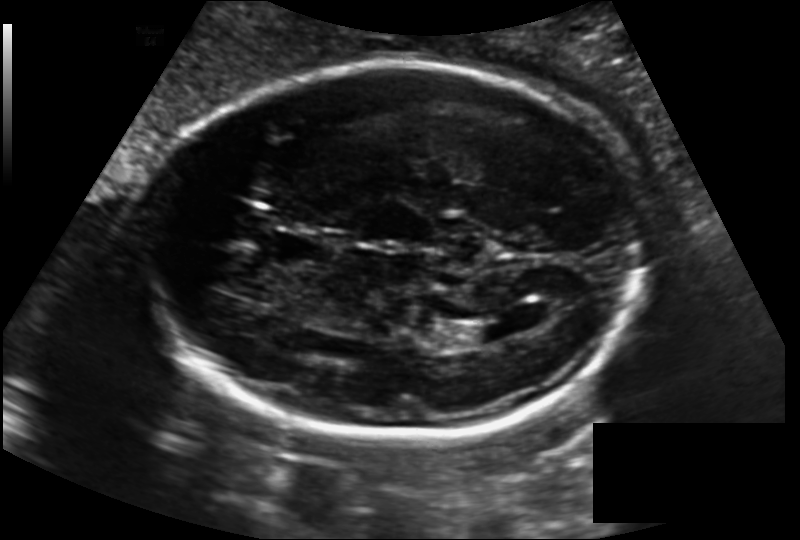
Fetal head ultrasound. Image width: 130.6 mm. Locate the cavum septum pellucidum.

CSP: [271,226,335,270]